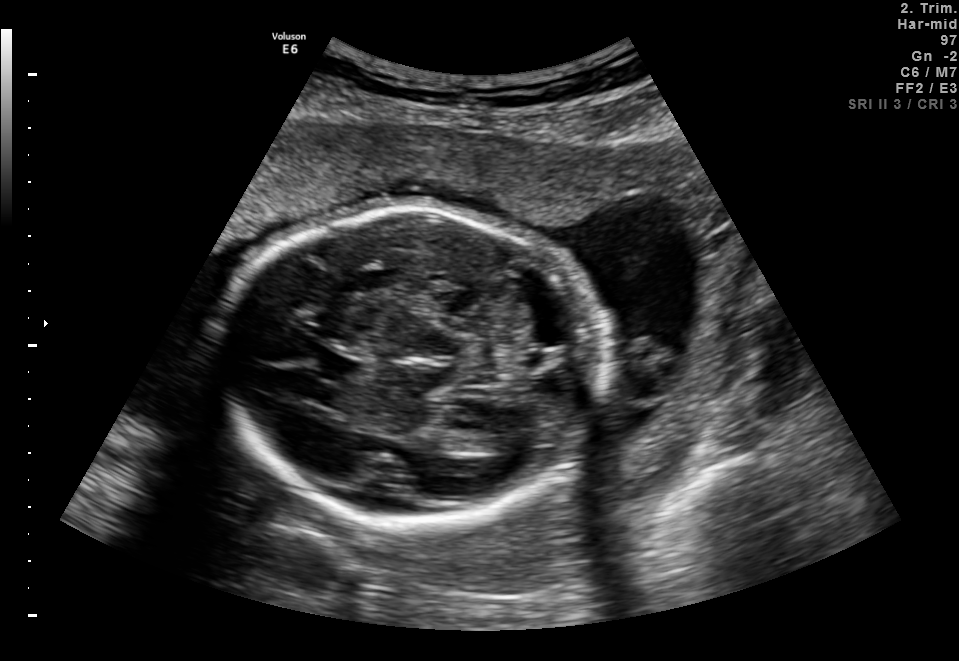
Fetal brain, trans-thalamic plane. Locate the fetal head.

Head: [223,208,600,523]